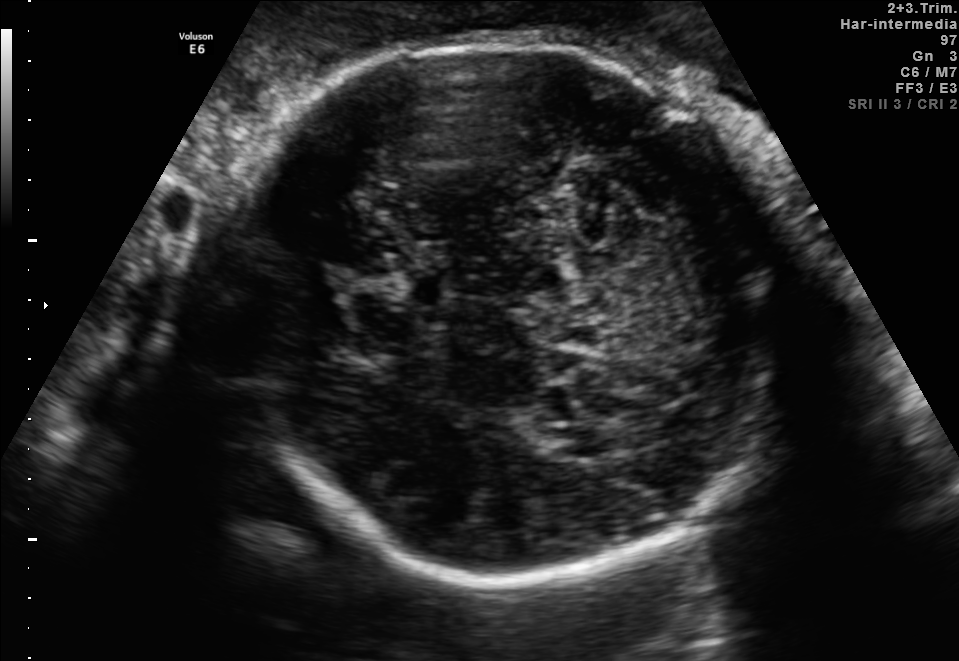
In this fetal brain, trans-thalamic plane, give the bounding box of the fetal head.

[218,31,765,570]